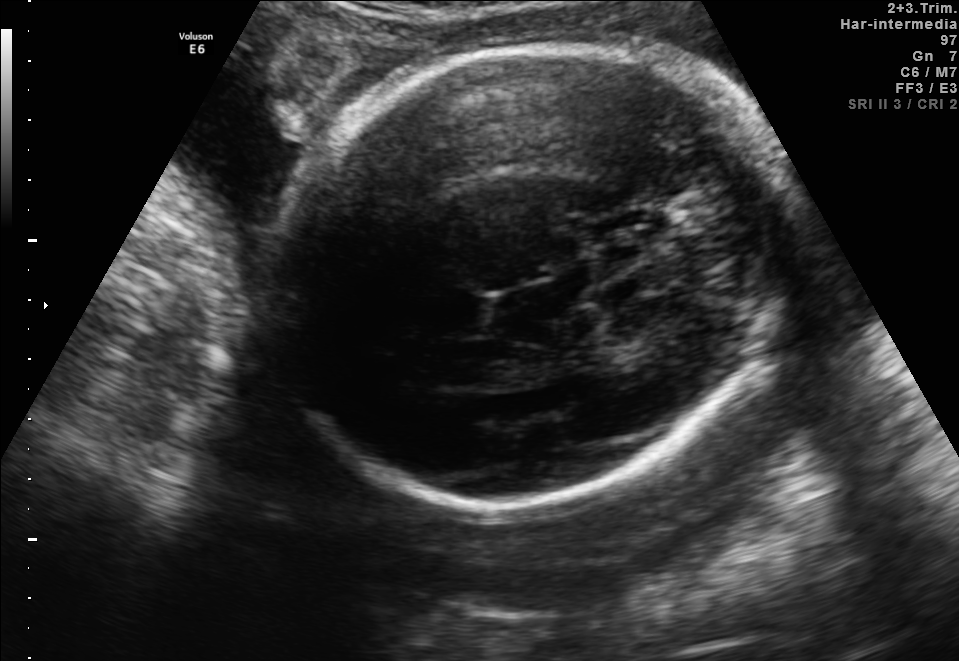
This is a 2D ultrasound frame. Does it show fetal abdomen, fetal brain, fetal femur, fetal thorax, maternal cervix, or other? If it's fetal brain and one of the three standard brain planes (trans-thalamic, trans-cerebellum, trans-ventricular), name which.

Fetal brain (trans-thalamic plane)